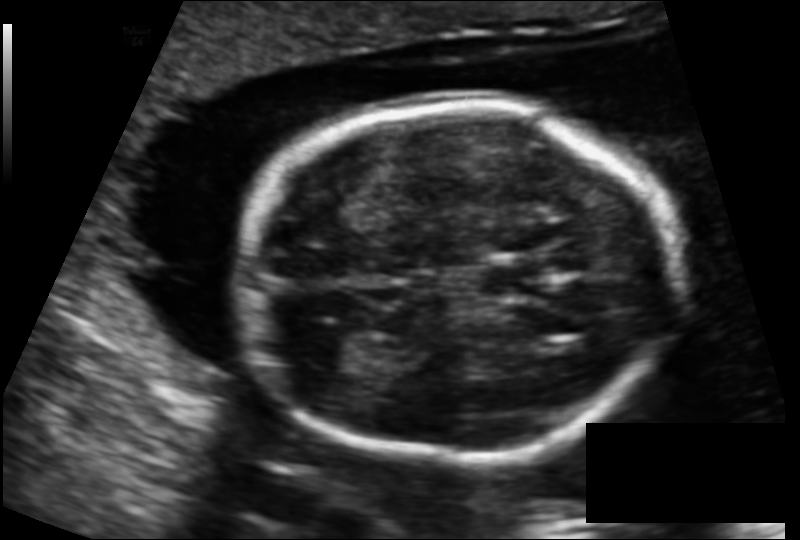
From this fetal ultrasound, estimate the head circumference (image width 104.4 mm).

Head circumference: 166.7 mm.